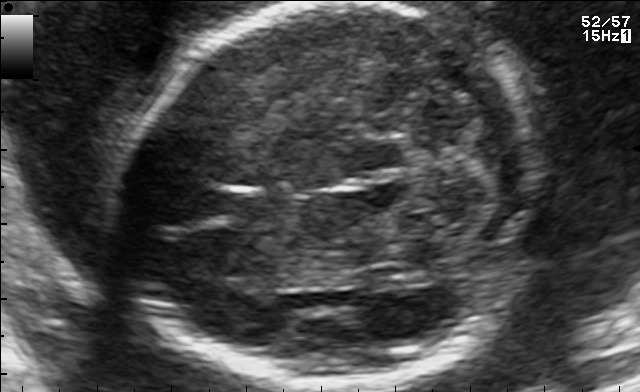
In this fetal brain, trans-cerebellum plane, give bounding boxes for the head outline, cavum septum pellucidum (CSP), and lateral ventricle (LV), where visible.

Head: [126,2,545,391]